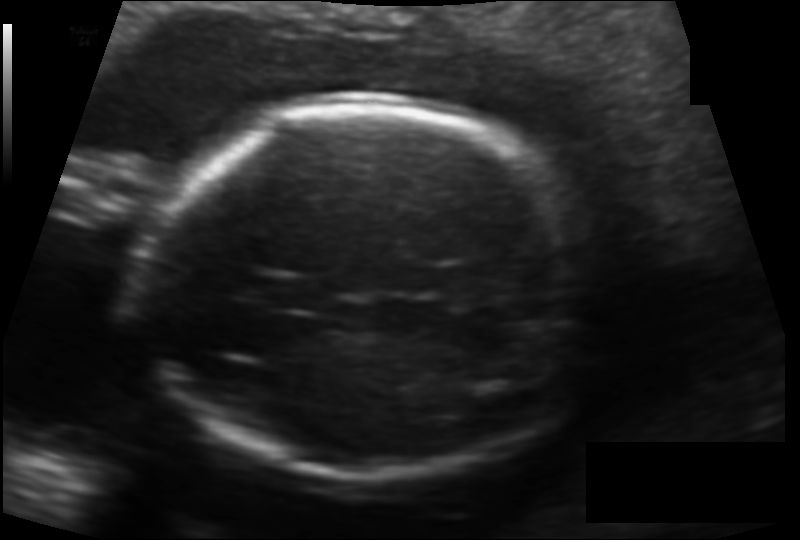
Estimate the fetal head circumference from this 2D ultrasound.

Head circumference: 174.8 mm (image width 105.8 mm).